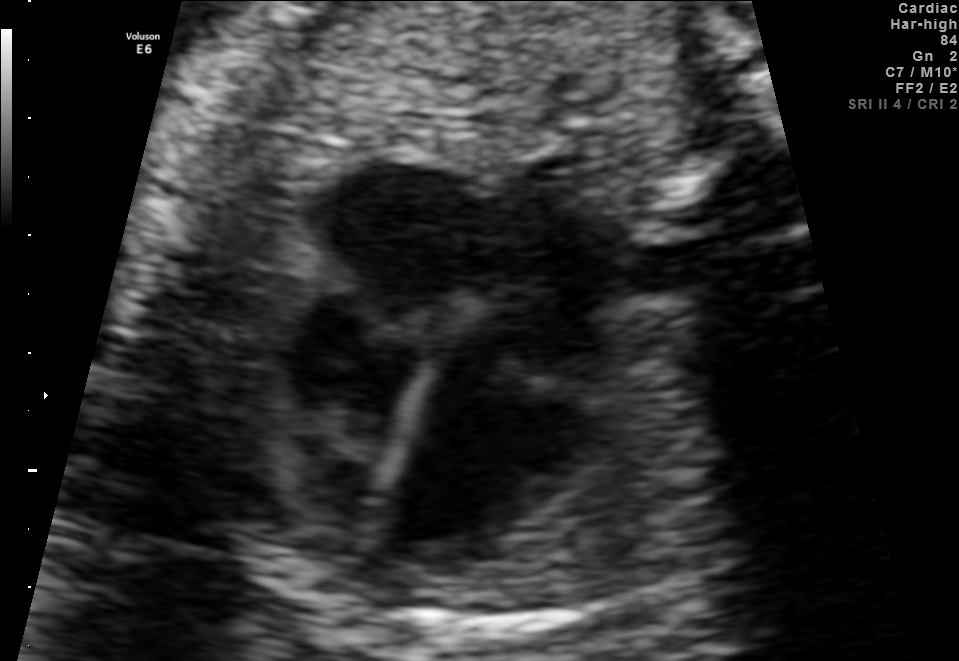
Identify the standard plane in this ultrasound image: fetal abdomen, fetal brain, fetal femur, fetal thorax, maternal cervix, or other. If it's fetal brain and one of the three standard brain planes (trans-thalamic, trans-cerebellum, trans-ventricular), name which.

Fetal thorax